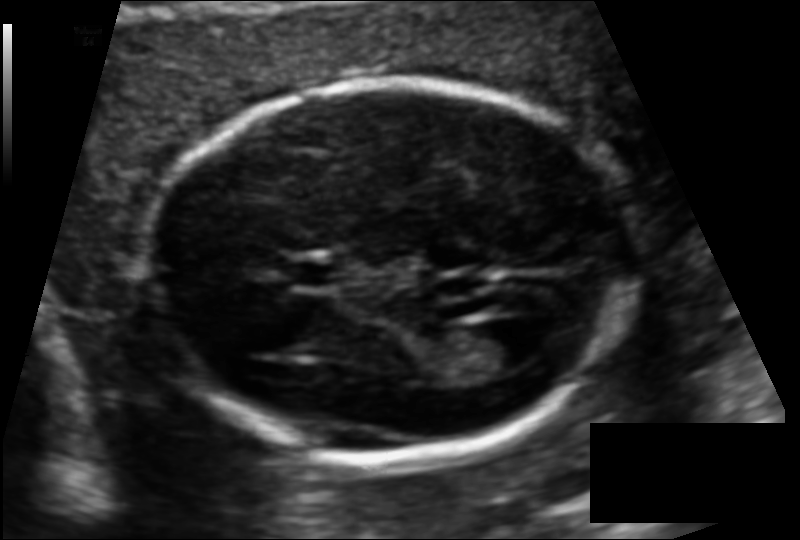
From this fetal ultrasound, estimate the head circumference (image width 88.0 mm).

Head circumference: 155.3 mm.